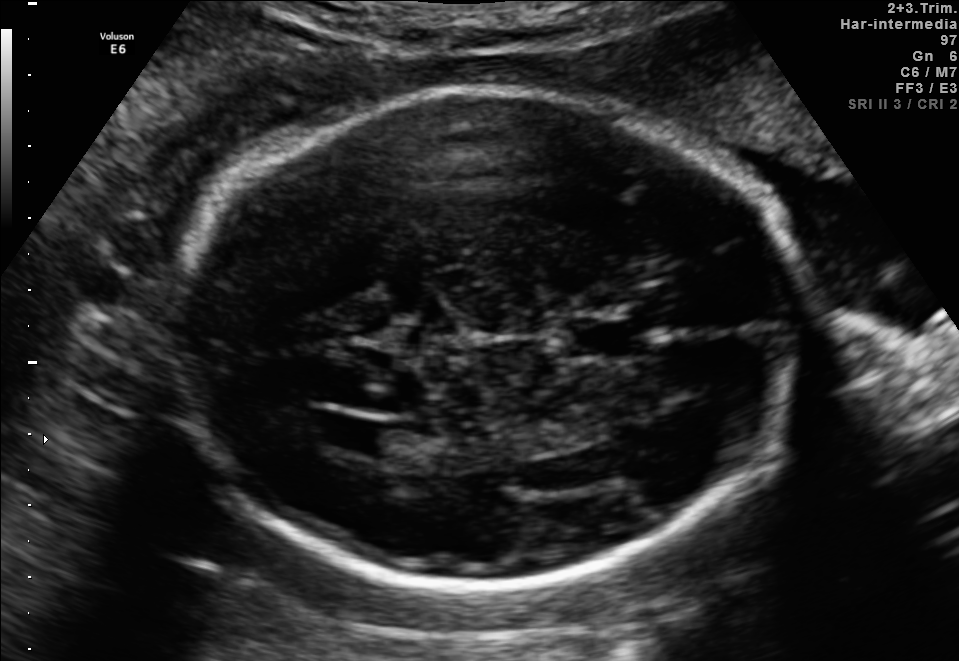
Fetal brain, trans-ventricular plane. Locate the fetal head and, if visible, the cavum septum pellucidum (CSP) and lateral ventricle (LV). Give bounding boxes as [x1,y1,x2,y2].

Head: [161,85,816,592]
CSP: [554,321,641,355]
Lateral ventricle: [320,411,383,458]